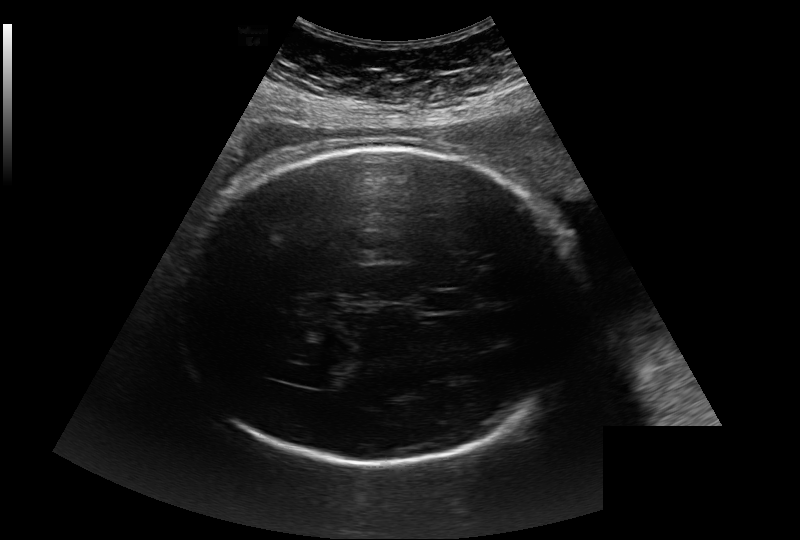
Fetal head ultrasound. Image width: 227.4 mm. Where is the fetal head?

Head bounding box: [178,147,579,465]